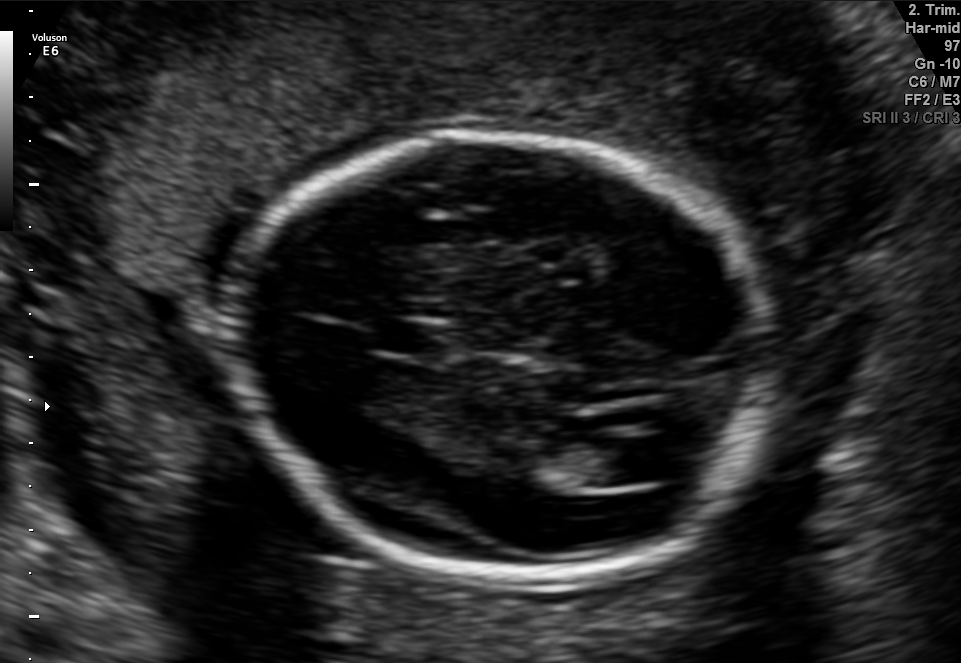
Fetal brain, trans-ventricular plane. Where is the lateral ventricle?

Lateral ventricle bounding box: [599,432,679,489]